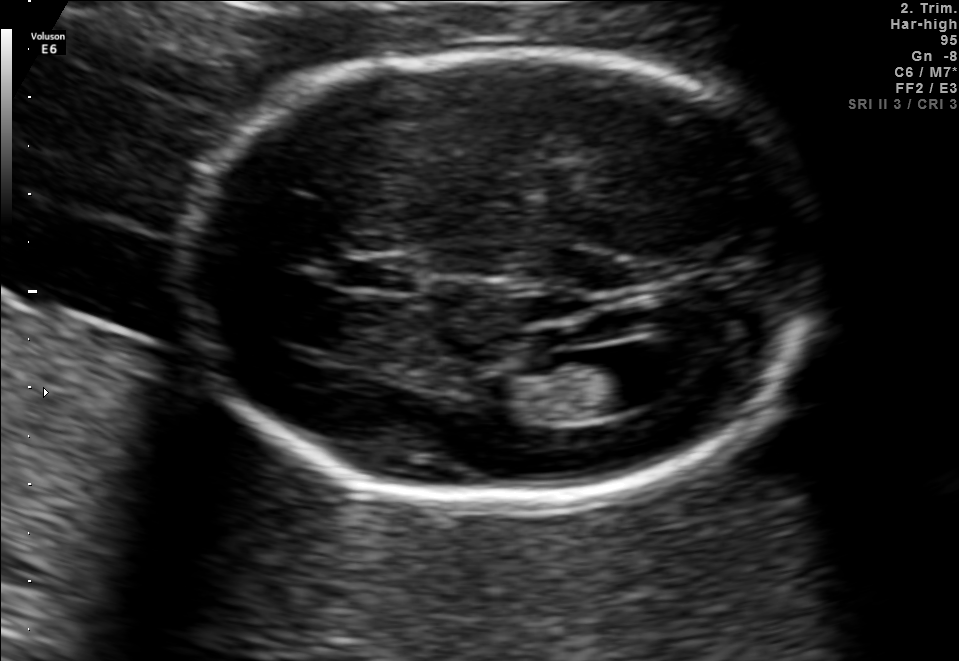
Fetal brain, trans-ventricular plane. Where is the cavum septum pellucidum?

CSP bounding box: [326,251,429,300]